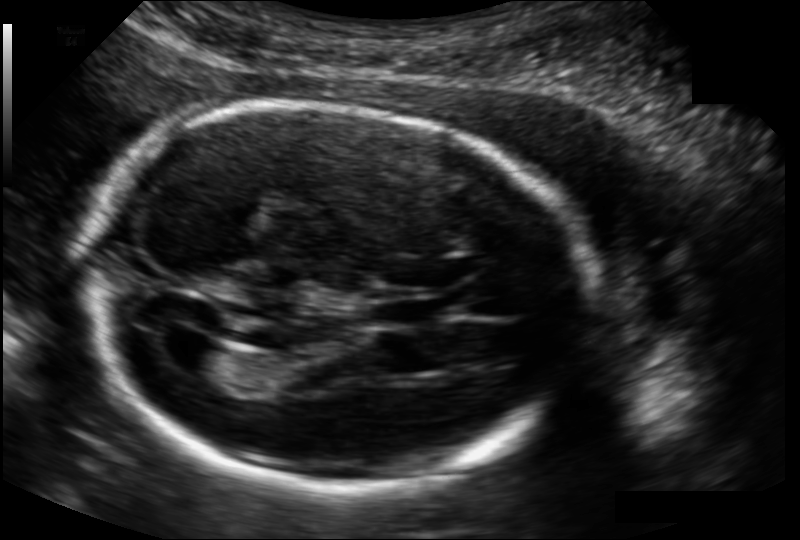
Estimate the fetal head circumference from this 2D ultrasound.

Head circumference: 192.3 mm (image width 107.6 mm).